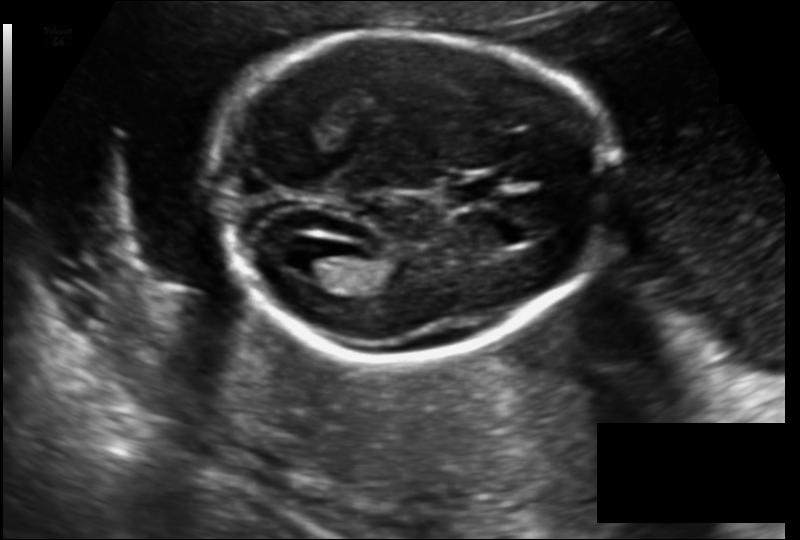
From this fetal ultrasound, estimate the head circumference (image width 113.3 mm).

Head circumference: 168.9 mm.